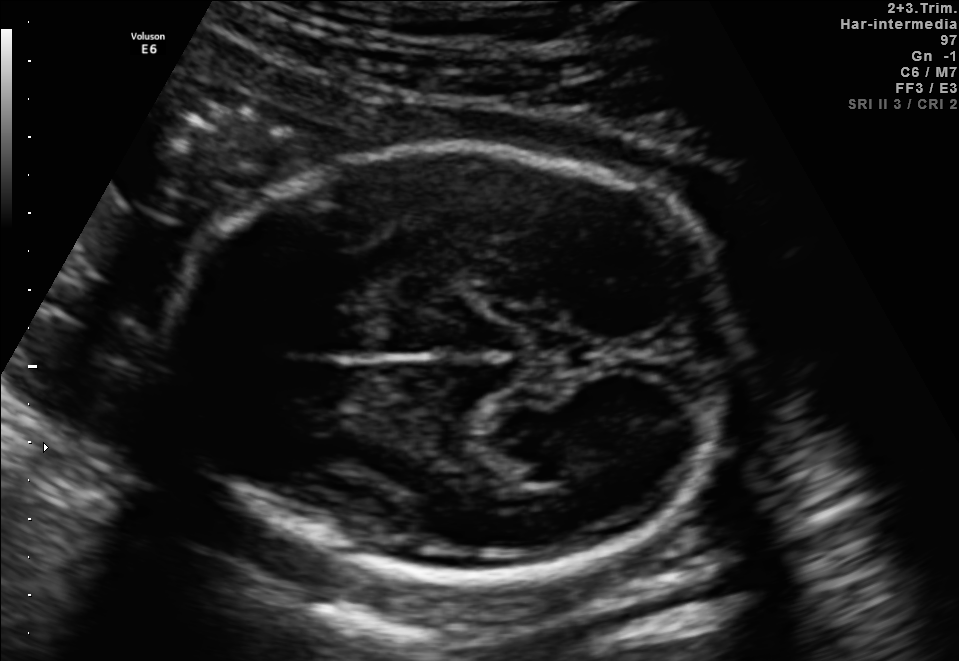
Fetal brain, trans-thalamic plane. Locate the fetal head and, if visible, the cavum septum pellucidum (CSP) and lateral ventricle (LV). Give bounding boxes as [x1,y1,x2,y2].

Head: [166,144,733,579]
Lateral ventricle: [488,425,608,491]